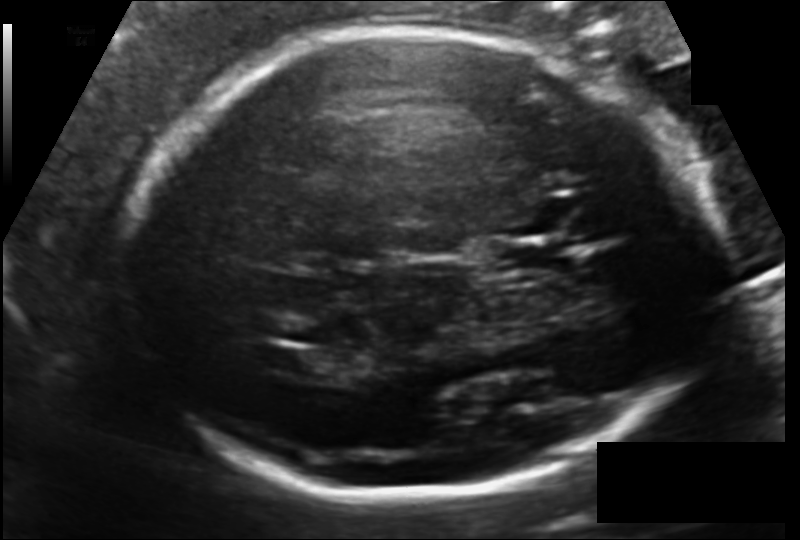
Fetal head ultrasound. Image width: 106.4 mm. Locate the cavum septum pellucidum.

CSP: [485,234,572,276]